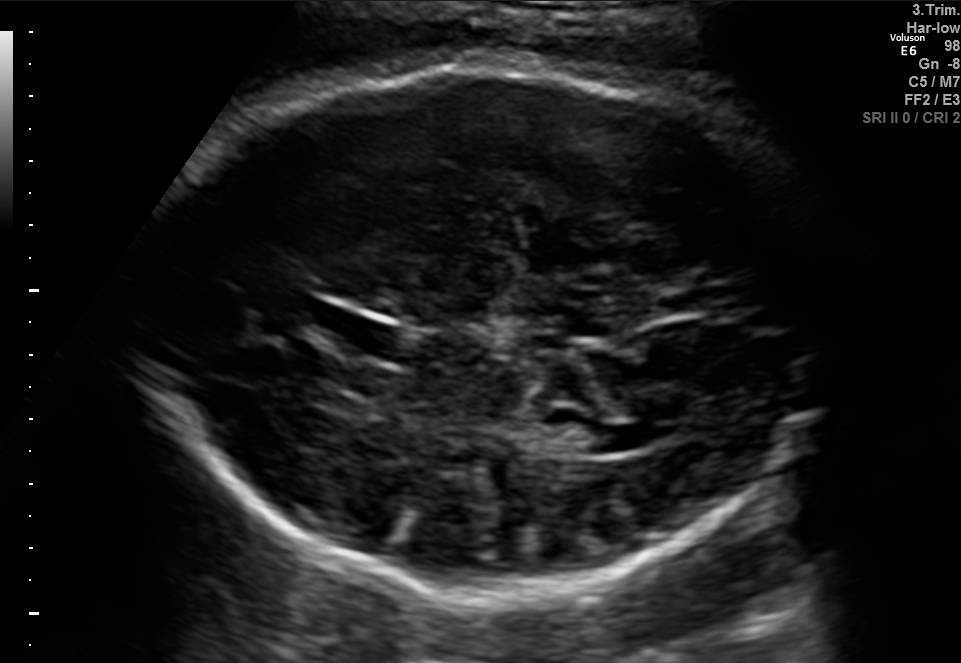
Fetal brain, trans-thalamic plane. Locate the cavum septum pellucidum.

CSP: [328,309,419,369]